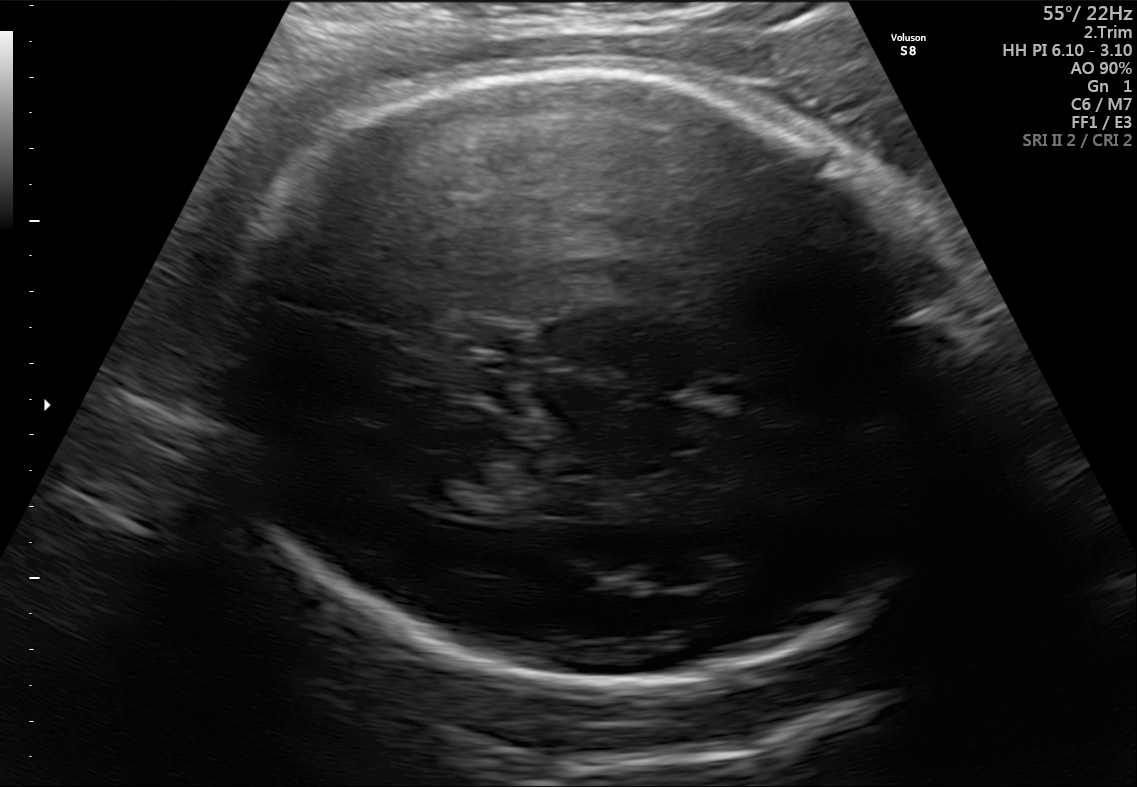
Fetal brain, trans-thalamic plane. Locate the fetal head.

Head: [213,70,988,681]